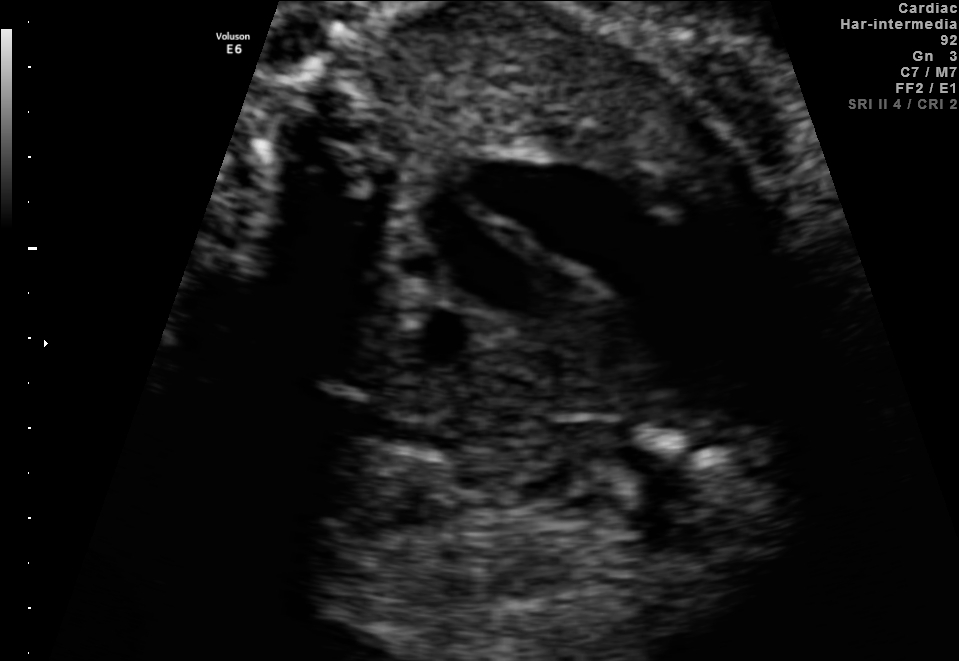
Which standard ultrasound plane is shown: fetal abdomen, fetal brain, fetal femur, fetal thorax, maternal cervix, or other? If it's fetal brain and one of the three standard brain planes (trans-thalamic, trans-cerebellum, trans-ventricular), name which.

Other